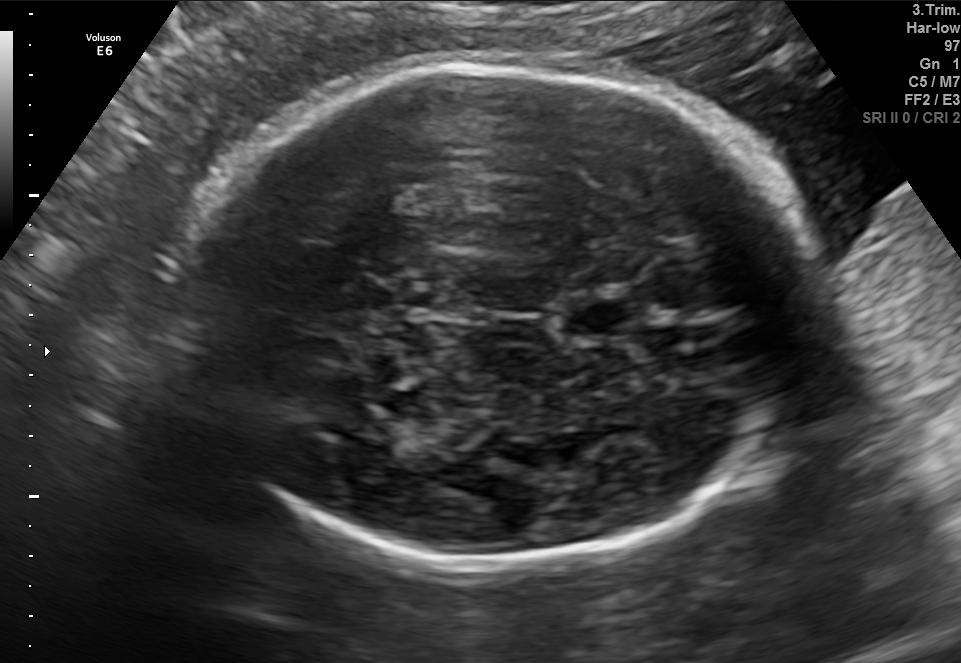
Fetal brain, trans-thalamic plane. Where is the cavum septum pellucidum?

CSP bounding box: [562,298,634,337]